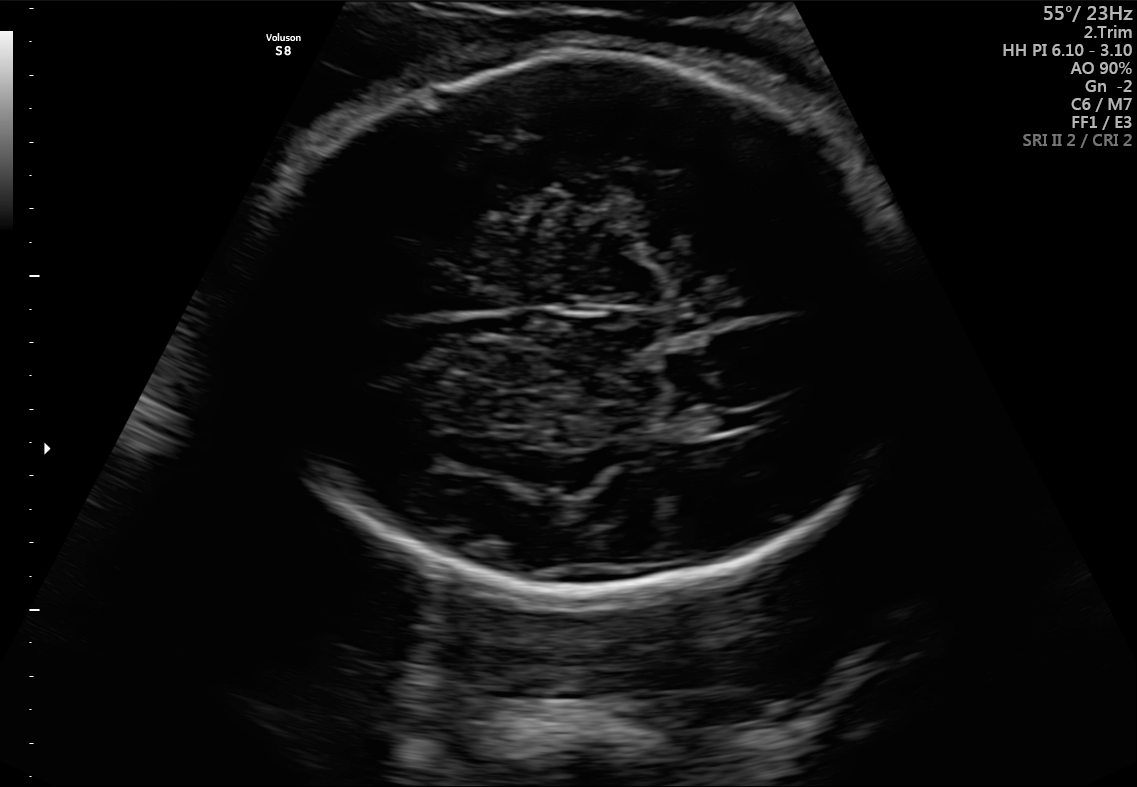
Fetal brain, trans-ventricular plane. Locate the fetal head and, if visible, the cavum septum pellucidum (CSP) and lateral ventricle (LV). Give bounding boxes as [x1,y1,x2,y2].

Head: [251,48,916,599]